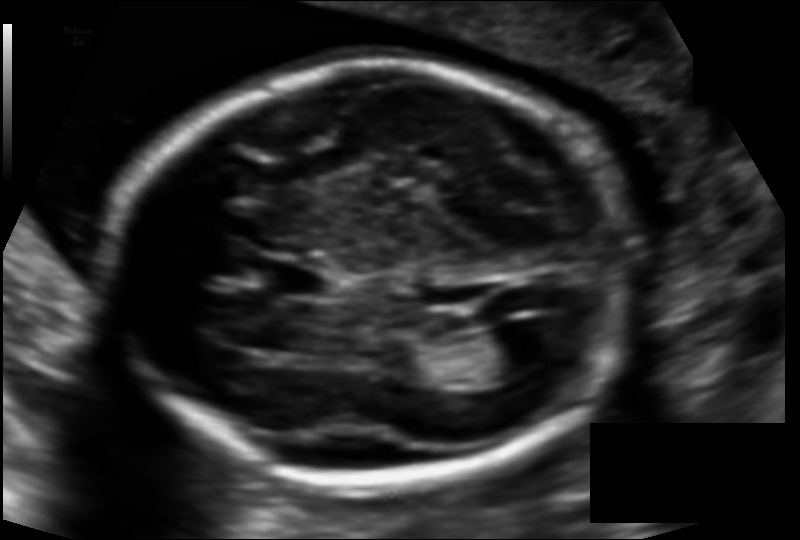
Fetal head ultrasound. Image width: 96.7 mm. Locate the fetal head.

Head: [110,63,626,484]